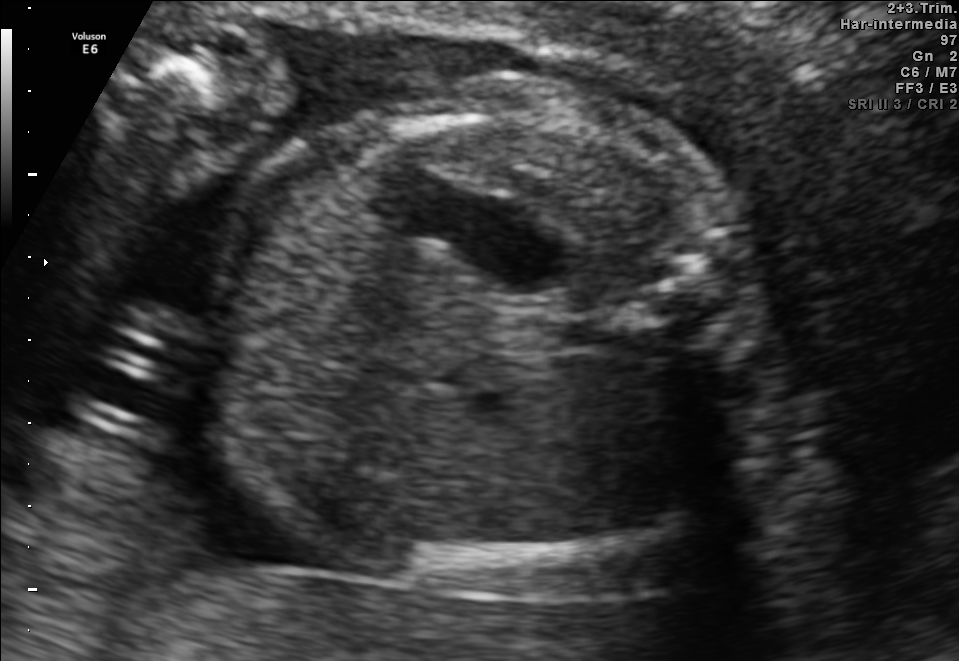
This is a 2D ultrasound frame. Does it show fetal abdomen, fetal brain, fetal femur, fetal thorax, maternal cervix, or other? If it's fetal brain and one of the three standard brain planes (trans-thalamic, trans-cerebellum, trans-ventricular), name which.

Fetal abdomen